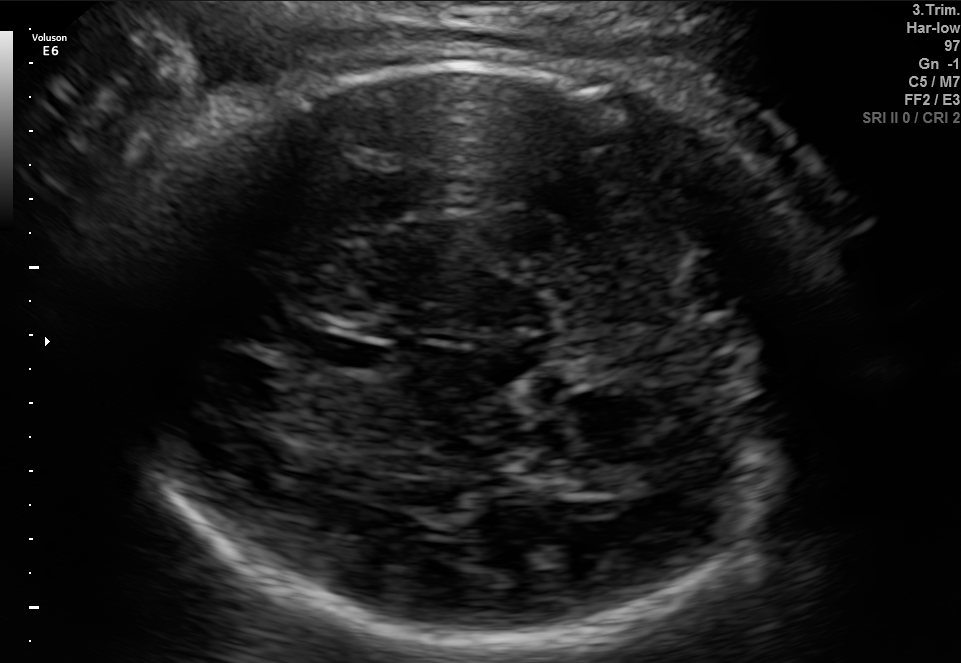
Fetal brain, trans-thalamic plane. Where is the cavum septum pellucidum?

CSP bounding box: [306,332,392,375]